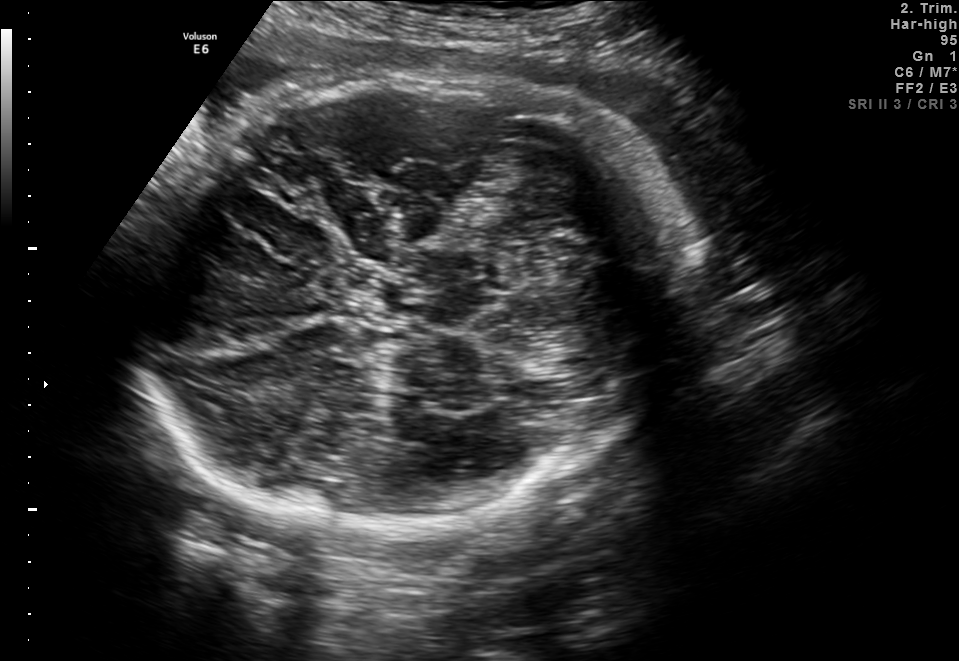
Fetal brain, trans-thalamic plane. Where is the fetal head?

Head bounding box: [127,73,690,534]